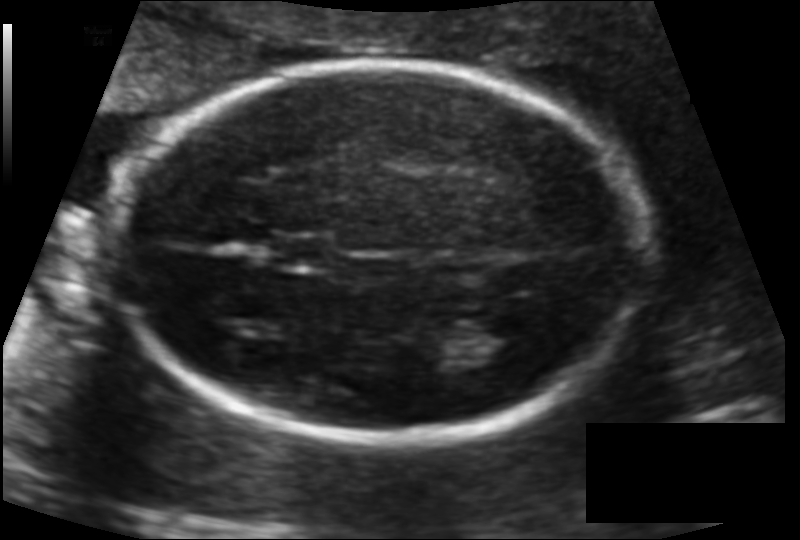
Fetal head ultrasound. Image width: 91.7 mm. Give [x1,y1,x2,y2] bounding boxes for each visible structure among: fetal head, CSP, LV.

Head: [114,60,644,444]
CSP: [275,234,334,270]
Lateral ventricle: [458,315,538,371]